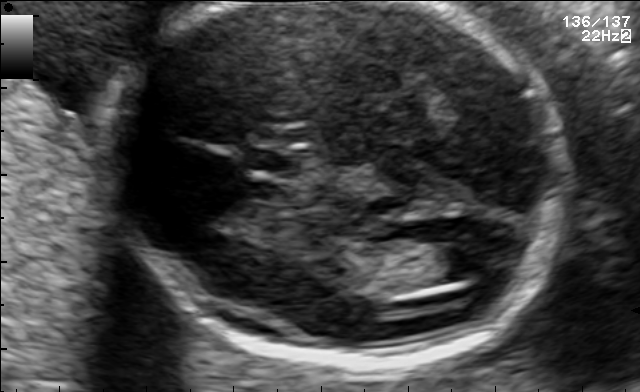
In this fetal brain, trans-ventricular plane, give bounding boxes for the head outline, cavum septum pellucidum (CSP), and lateral ventricle (LV), where visible.

Head: [97,2,575,368]
CSP: [240,144,304,181]
Lateral ventricle: [428,238,504,286]